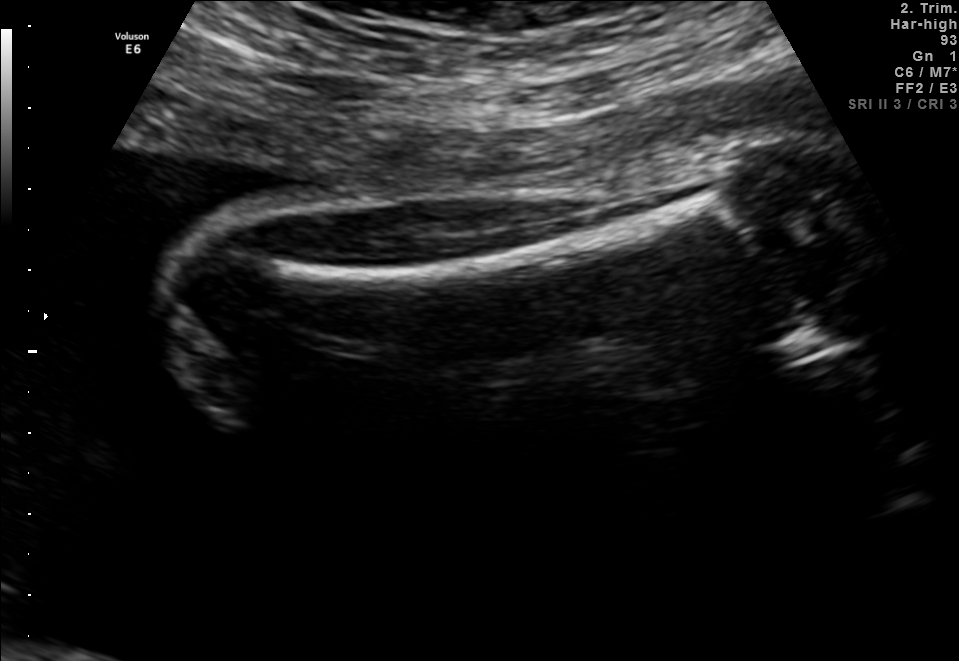
Classify this ultrasound image as one of these — fetal abdomen, fetal brain, fetal femur, fetal thorax, maternal cervix, or other. If it's fetal brain and one of the three standard brain planes (trans-thalamic, trans-cerebellum, trans-ventricular), name which.

Fetal femur